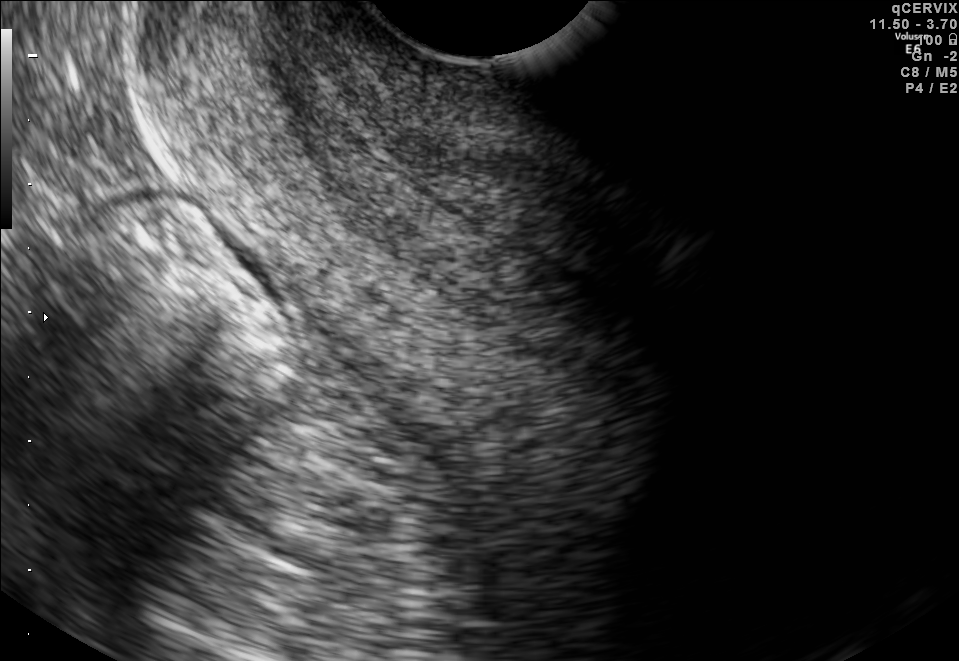
This is a 2D ultrasound frame. Does it show fetal abdomen, fetal brain, fetal femur, fetal thorax, maternal cervix, or other? If it's fetal brain and one of the three standard brain planes (trans-thalamic, trans-cerebellum, trans-ventricular), name which.

Maternal cervix